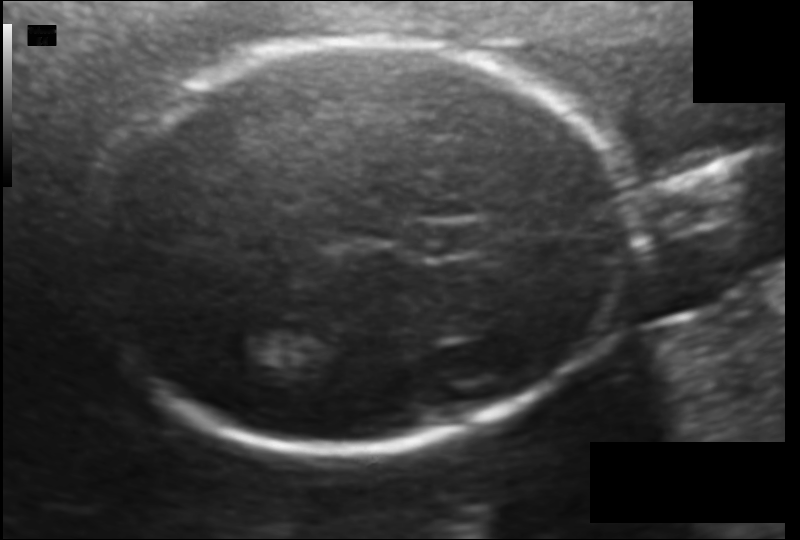
Fetal head ultrasound. Image width: 90.8 mm. Where is the fetal head?

Head bounding box: [85,40,626,449]